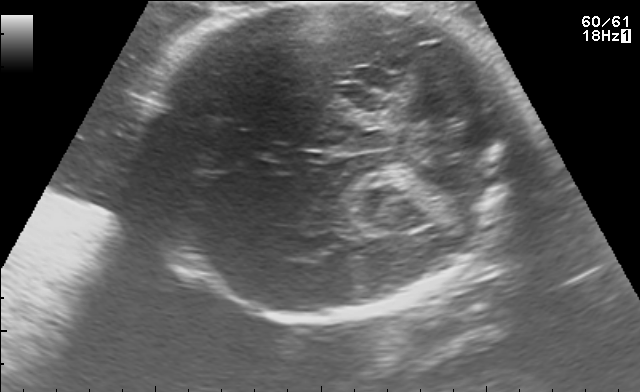
In this fetal brain, trans-thalamic plane, give the bounding box of the fetal head.

[115,3,527,321]